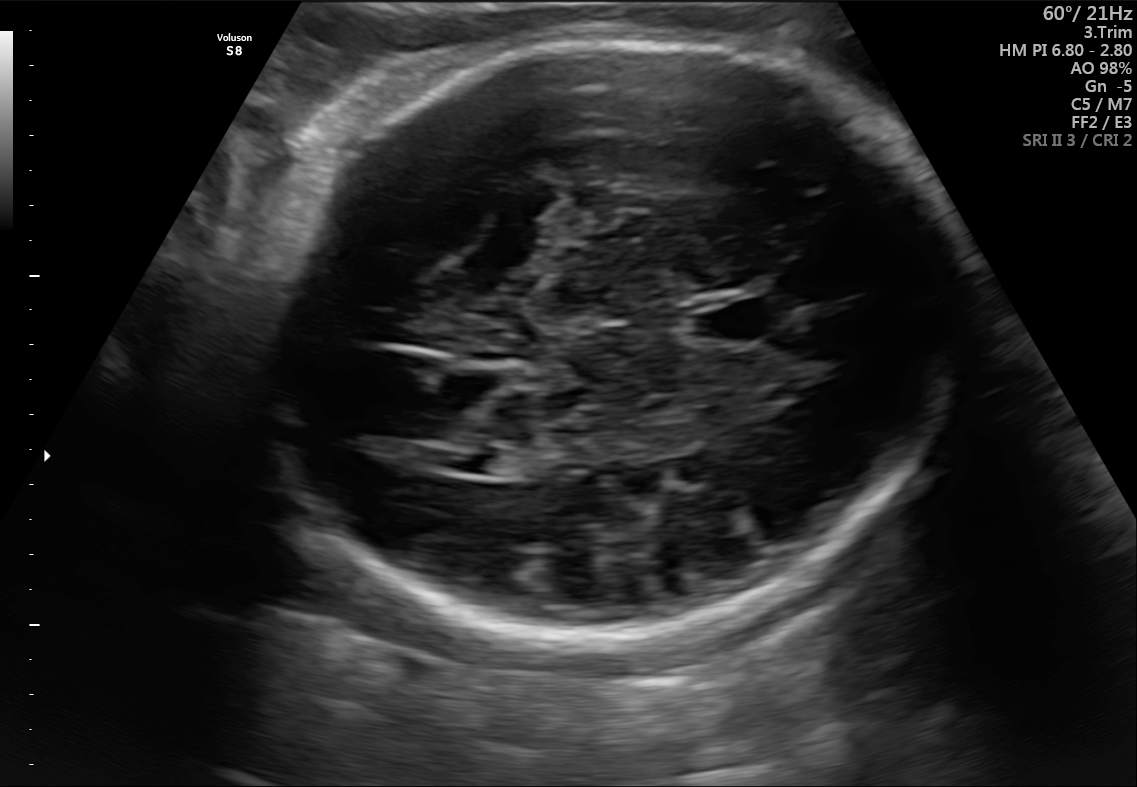
Fetal brain, trans-ventricular plane. Locate the fetal head.

Head: [245,35,982,645]